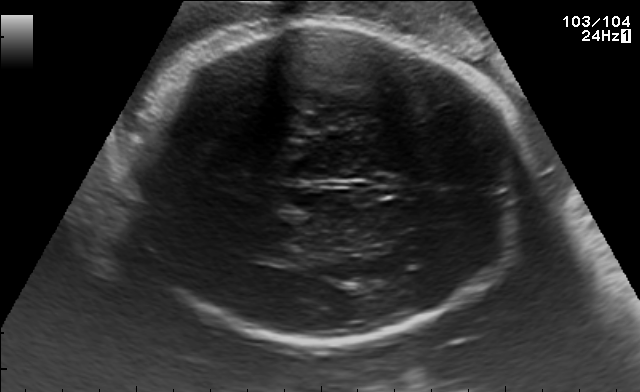
Fetal brain, trans-thalamic plane. Locate the fetal head.

Head: [125,24,530,342]